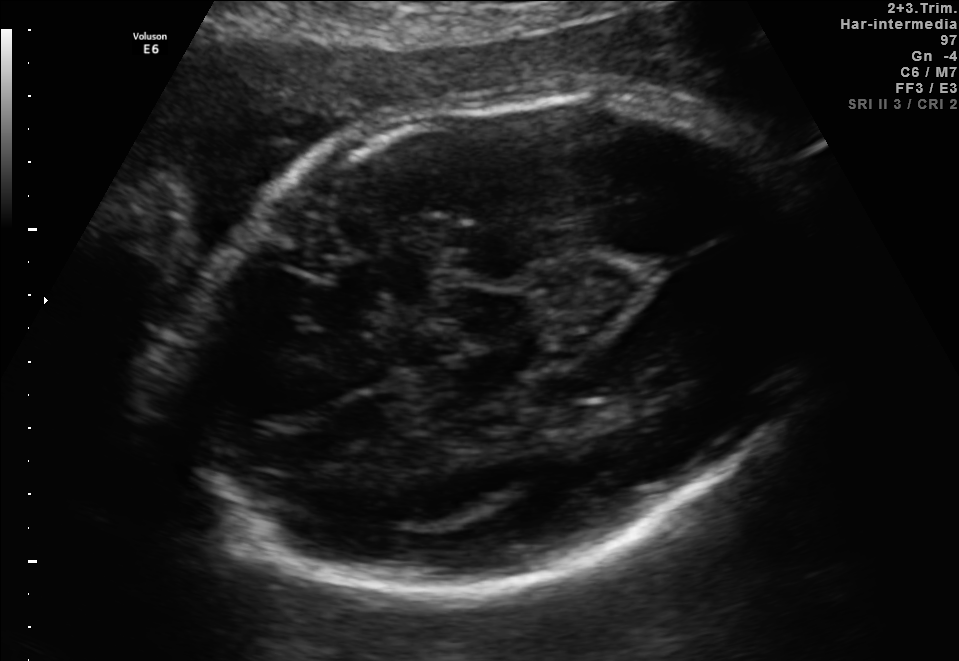
This is a 2D ultrasound frame. Does it show fetal abdomen, fetal brain, fetal femur, fetal thorax, maternal cervix, or other? If it's fetal brain and one of the three standard brain planes (trans-thalamic, trans-cerebellum, trans-ventricular), name which.

Fetal brain (trans-thalamic plane)